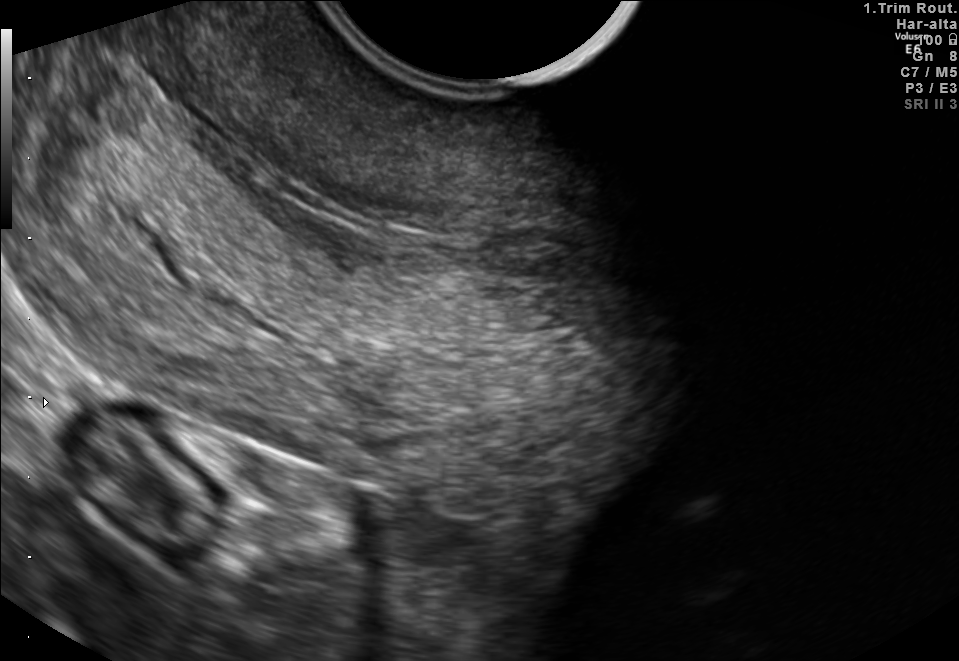
Classify this ultrasound image as one of these — fetal abdomen, fetal brain, fetal femur, fetal thorax, maternal cervix, or other. If it's fetal brain and one of the three standard brain planes (trans-thalamic, trans-cerebellum, trans-ventricular), name which.

Maternal cervix